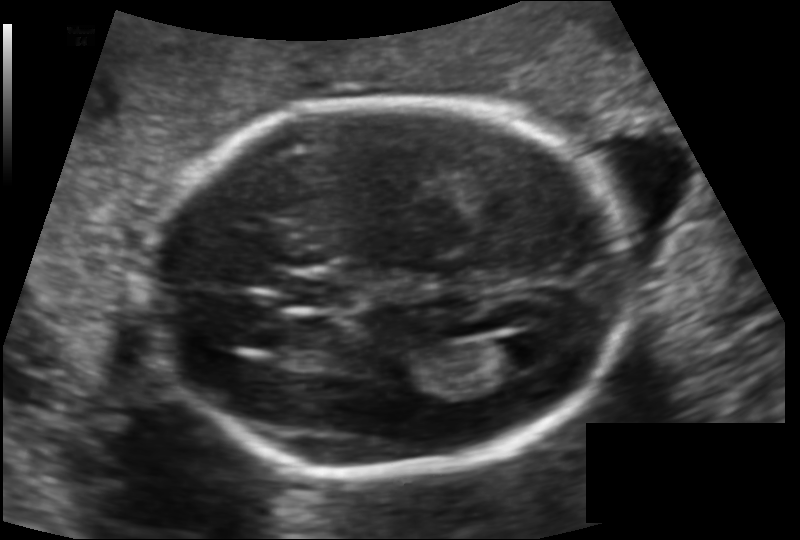
In this fetal head ultrasound, give the bounding box of the fetal head. Image width: 100.1 mm.

[149,101,624,476]